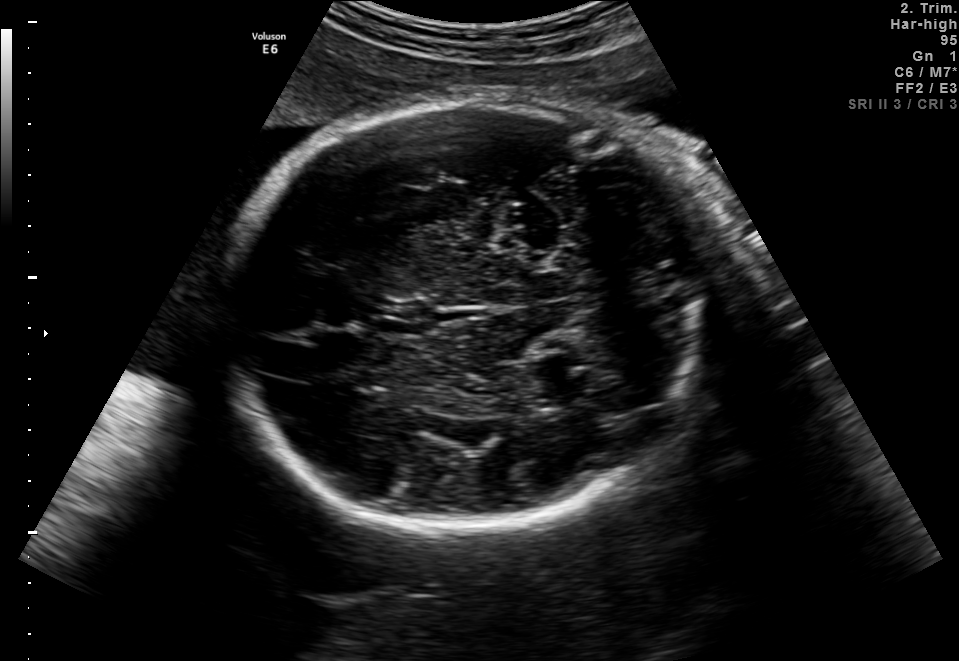
Which standard ultrasound plane is shown: fetal abdomen, fetal brain, fetal femur, fetal thorax, maternal cervix, or other? If it's fetal brain and one of the three standard brain planes (trans-thalamic, trans-cerebellum, trans-ventricular), name which.

Fetal brain (trans-thalamic plane)